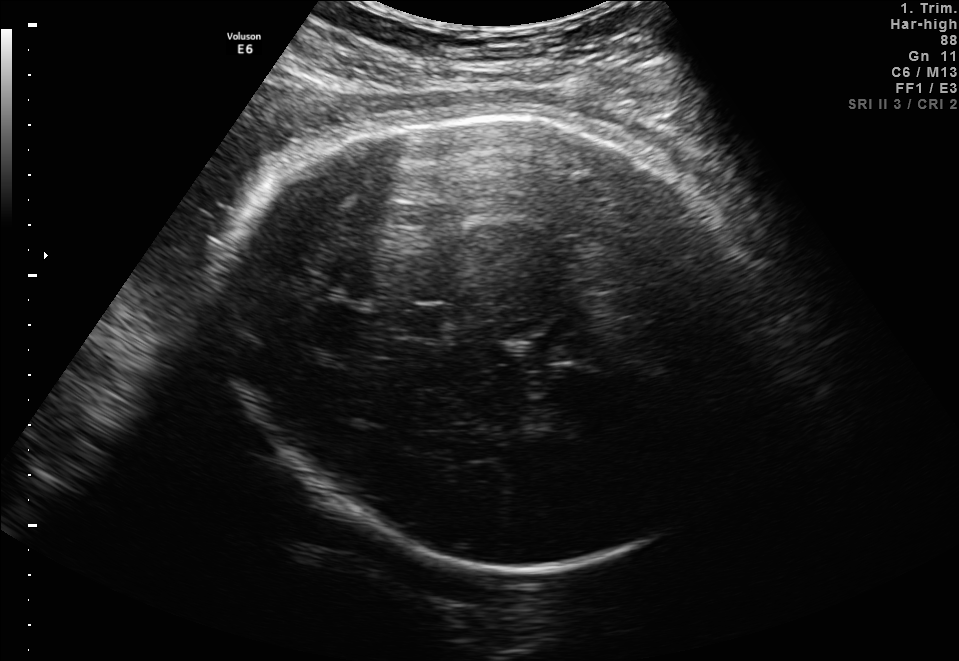
Fetal brain, trans-thalamic plane. Locate the fetal head and, if visible, the cavum septum pellucidum (CSP) and lateral ventricle (LV). Give bounding boxes as [x1,y1,x2,y2].

Head: [214,104,777,565]
CSP: [401,305,459,340]